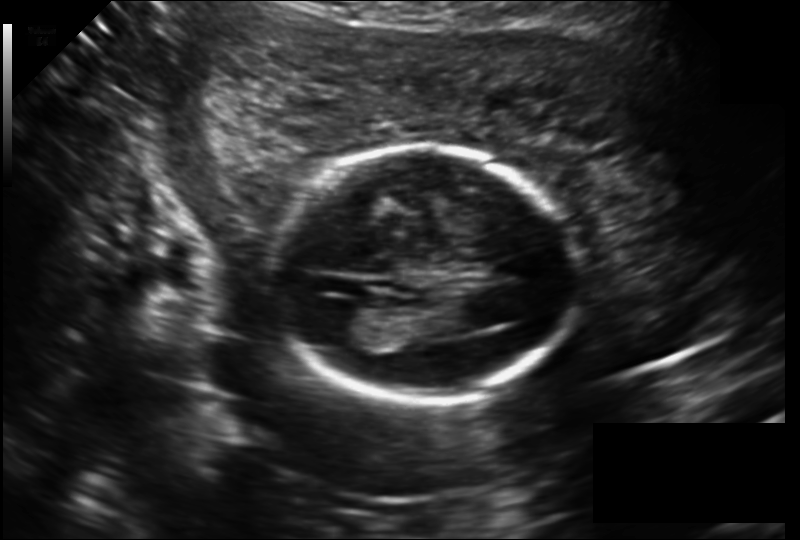
Fetal head ultrasound. Image width: 142.0 mm. Where is the fetal head?

Head bounding box: [269,146,574,404]